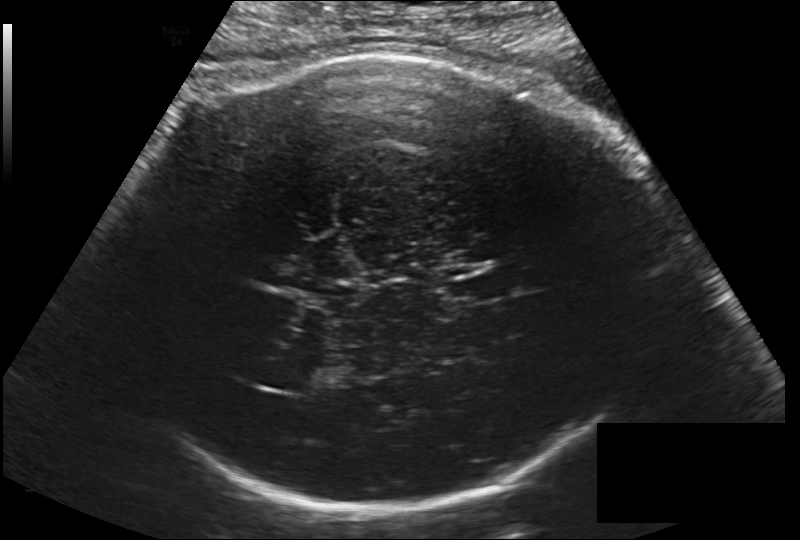
Fetal head ultrasound. Image width: 162.2 mm. Give [x1,y1,x2,y2] bounding boxes for each visible structure among: fetal head, CSP, LV.

Head: [113,50,658,508]
CSP: [439,268,508,312]
Lateral ventricle: [264,361,319,394]